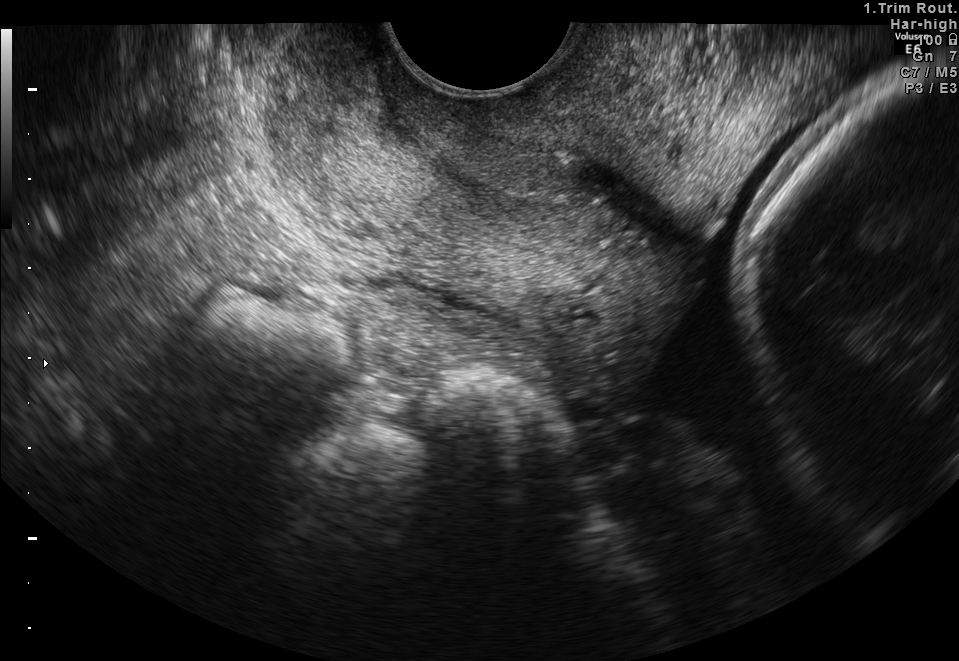
This is a 2D ultrasound frame. Does it show fetal abdomen, fetal brain, fetal femur, fetal thorax, maternal cervix, or other? If it's fetal brain and one of the three standard brain planes (trans-thalamic, trans-cerebellum, trans-ventricular), name which.

Maternal cervix